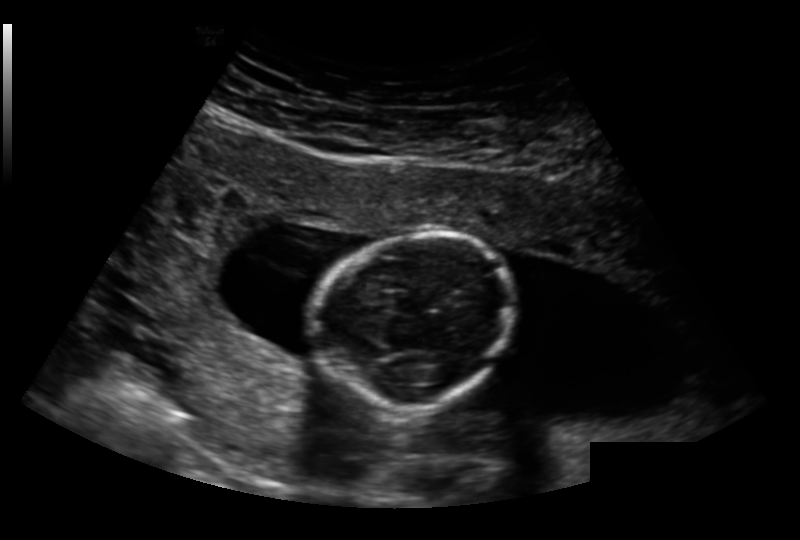
Fetal head ultrasound. Image width: 152.4 mm. Locate the fetal head and, if visible, the cavum septum pellucidum (CSP) and lateral ventricle (LV). Give bounding boxes as [x1,y1,x2,y2].

Head: [319,233,516,410]